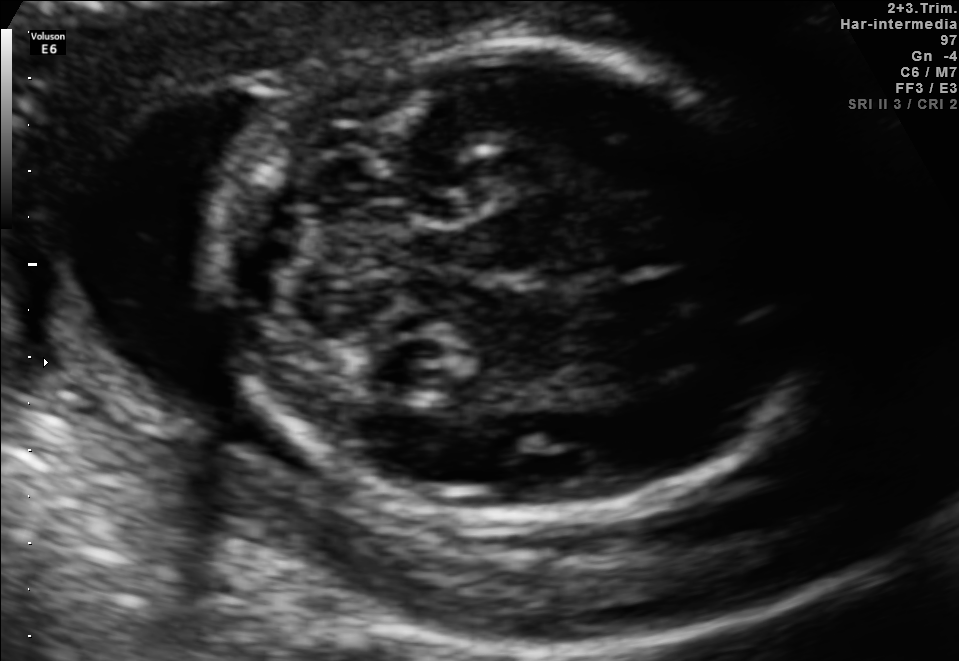
Identify the standard plane in this ultrasound image: fetal abdomen, fetal brain, fetal femur, fetal thorax, maternal cervix, or other. If it's fetal brain and one of the three standard brain planes (trans-thalamic, trans-cerebellum, trans-ventricular), name which.

Fetal brain (trans-cerebellum plane)